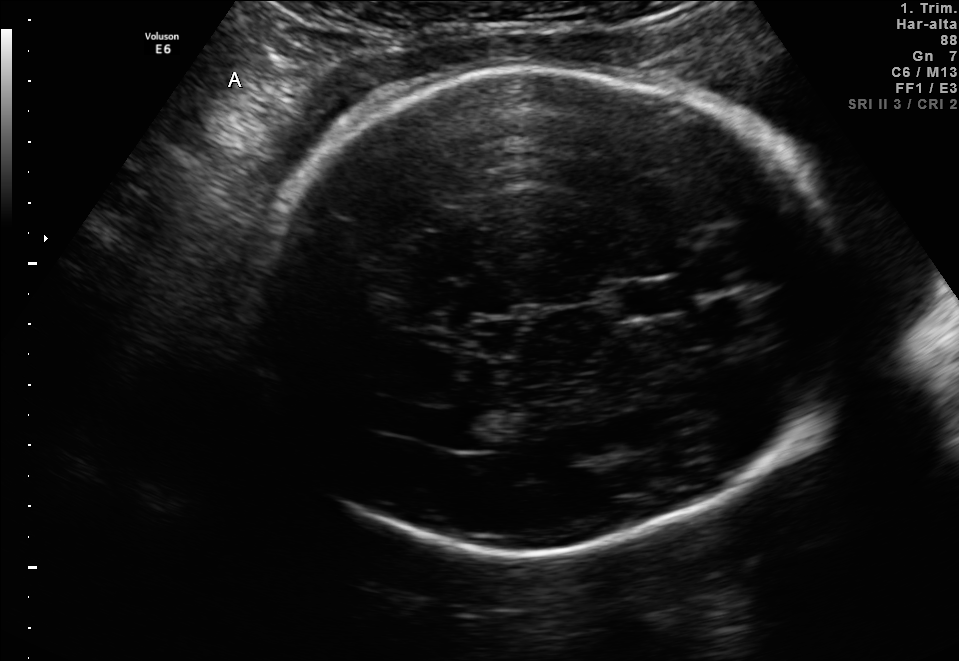
Fetal brain, trans-thalamic plane. Where is the cavum septum pellucidum?

CSP bounding box: [618,278,682,320]